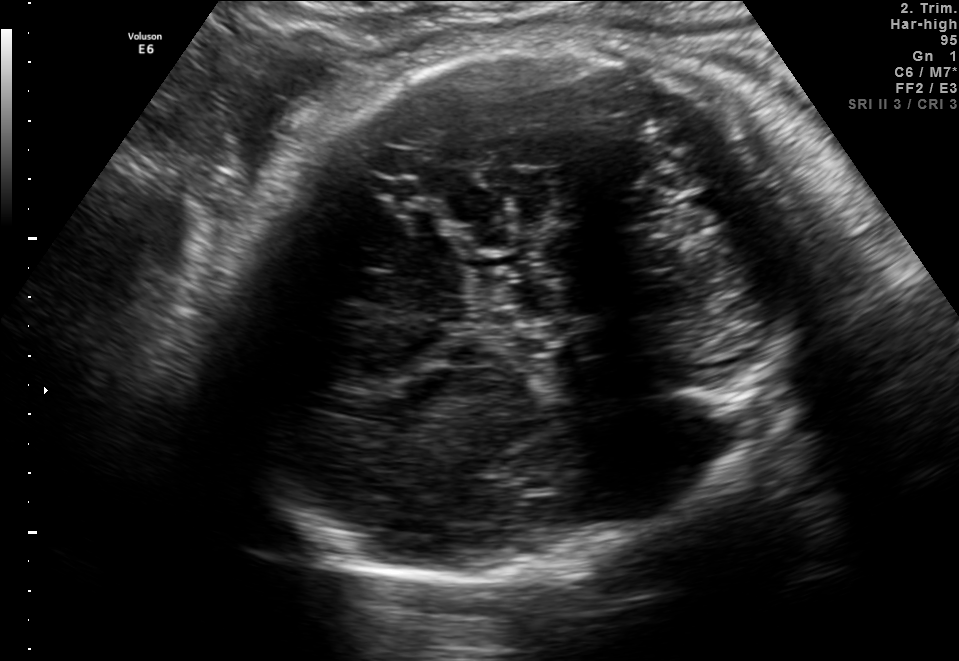
Fetal brain, trans-thalamic plane. Locate the fetal head.

Head: [214,42,801,583]